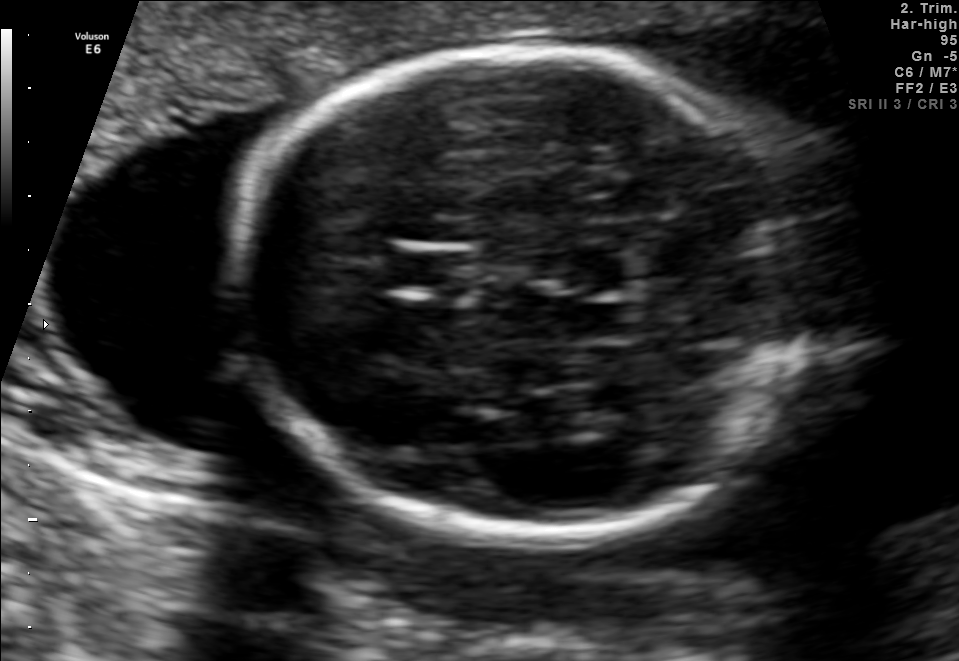
Fetal brain, trans-thalamic plane. Give [x1,y1,x2,y2] bounding boxes for each visible structure among: fetal head, CSP, LV.

Head: [228,50,813,541]
CSP: [384,244,477,301]